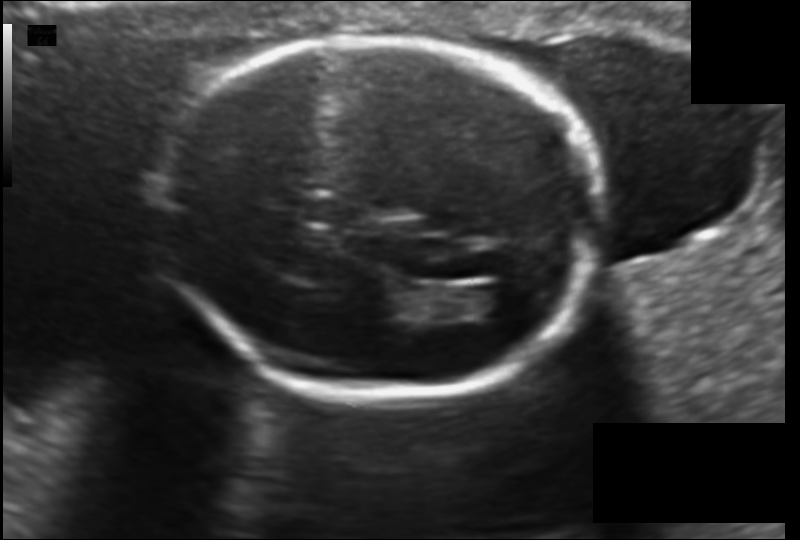
Fetal head ultrasound. Image width: 104.2 mm. Locate the cavum septum pellucidum.

CSP: [298,189,350,228]